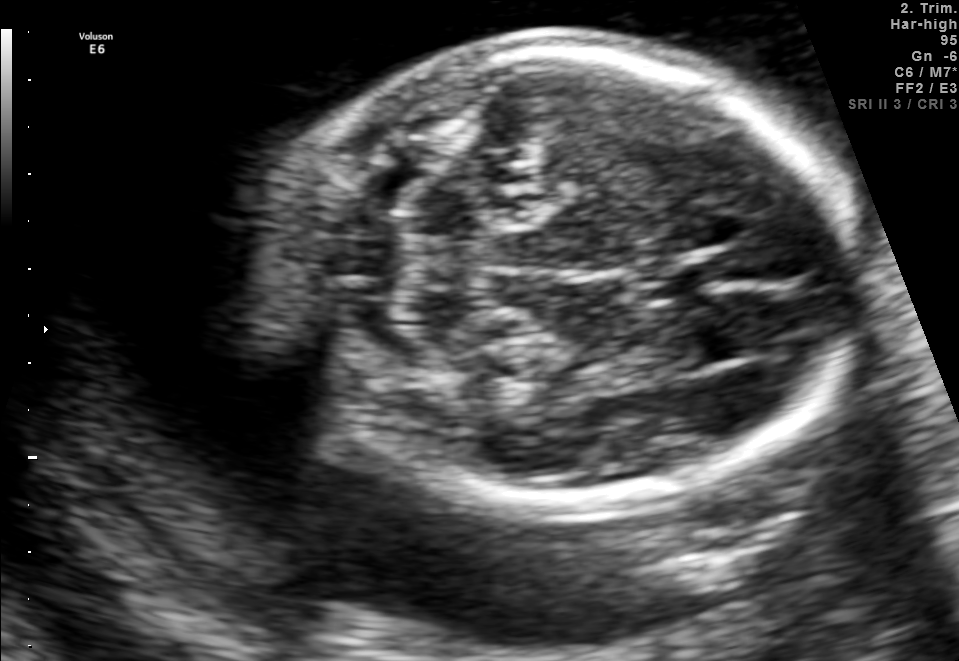
In this fetal brain, trans-cerebellum plane, give the bounding box of the fetal head.

[254,44,861,511]